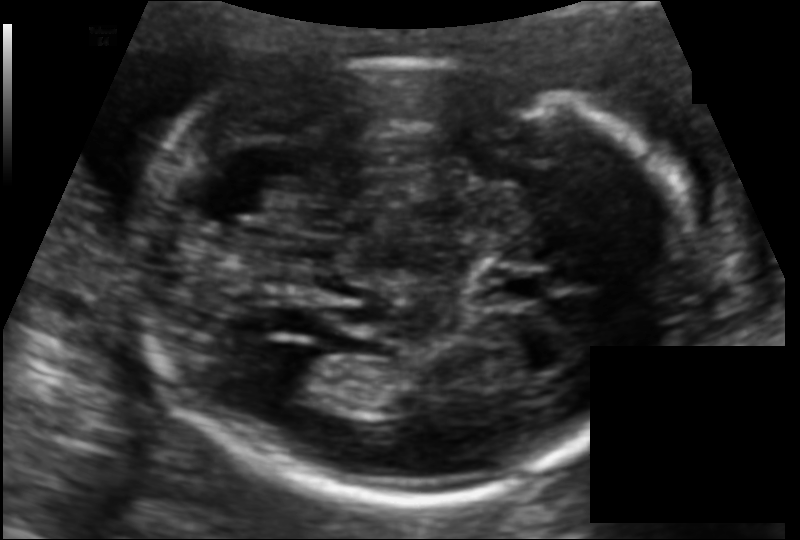
In this fetal head ultrasound, give bounding boxes for the head outline, cavum septum pellucidum (CSP), and lateral ventricle (LV), where visible. Image width: 91.9 mm.

Head: [137,60,687,500]
CSP: [478,260,556,311]
Lateral ventricle: [261,347,351,412]